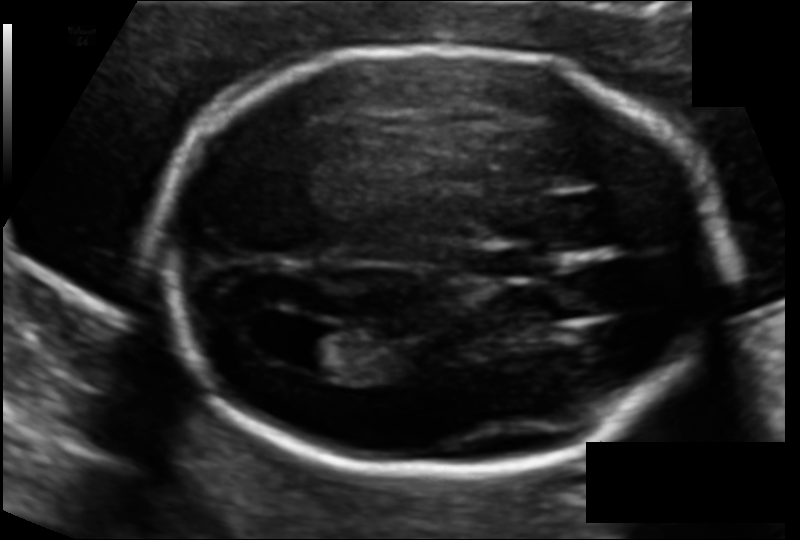
In this fetal head ultrasound, give the bounding box of the cavum septum pellucidum. Image width: 89.4 mm.

[467,247,539,280]